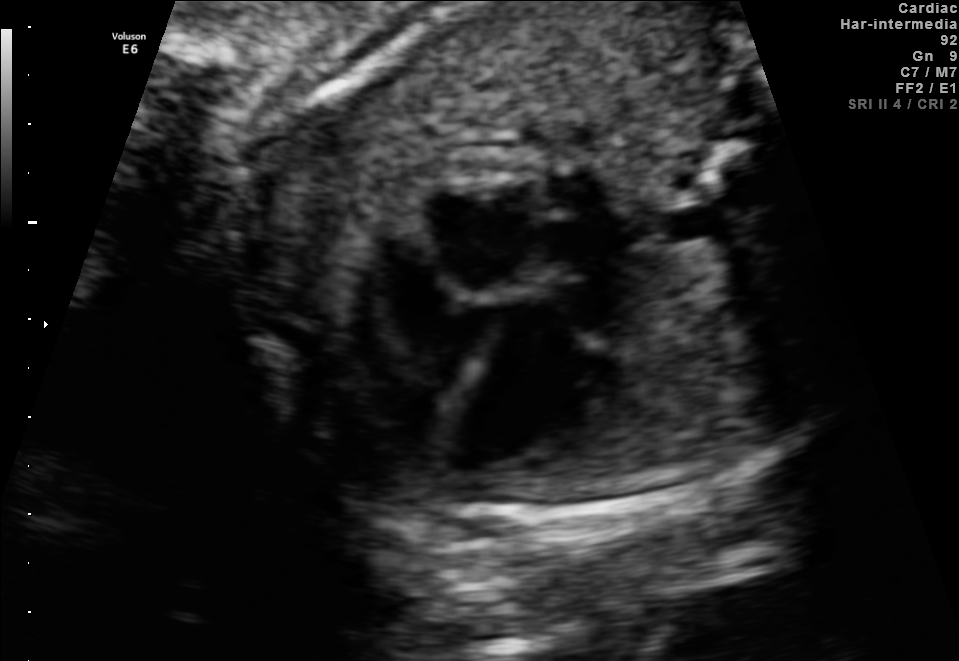
This is a 2D ultrasound frame. Does it show fetal abdomen, fetal brain, fetal femur, fetal thorax, maternal cervix, or other? If it's fetal brain and one of the three standard brain planes (trans-thalamic, trans-cerebellum, trans-ventricular), name which.

Fetal thorax